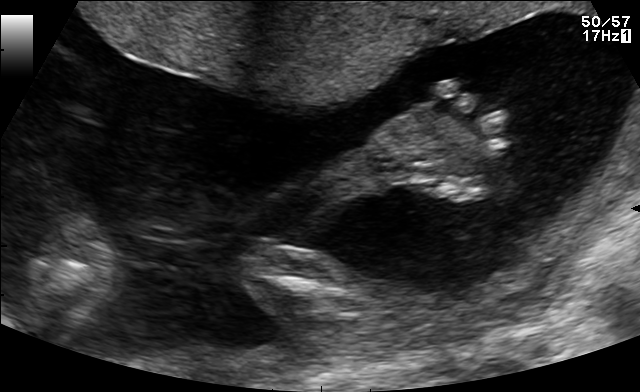
Classify this ultrasound image as one of these — fetal abdomen, fetal brain, fetal femur, fetal thorax, maternal cervix, or other. If it's fetal brain and one of the three standard brain planes (trans-thalamic, trans-cerebellum, trans-ventricular), name which.

Other